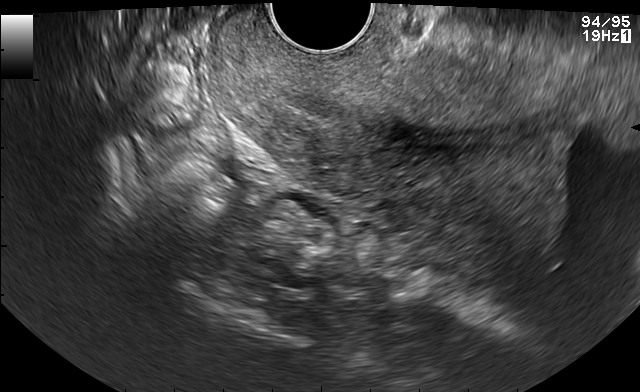
Classify this ultrasound image as one of these — fetal abdomen, fetal brain, fetal femur, fetal thorax, maternal cervix, or other. If it's fetal brain and one of the three standard brain planes (trans-thalamic, trans-cerebellum, trans-ventricular), name which.

Maternal cervix